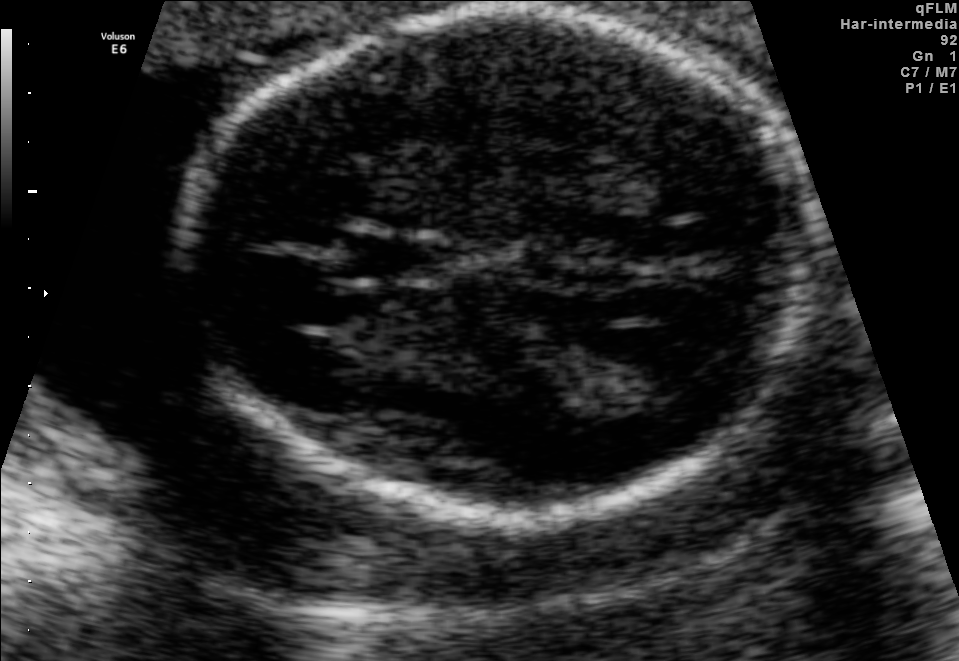
Fetal brain, trans-thalamic plane. Locate the fetal head.

Head: [184,9,815,506]